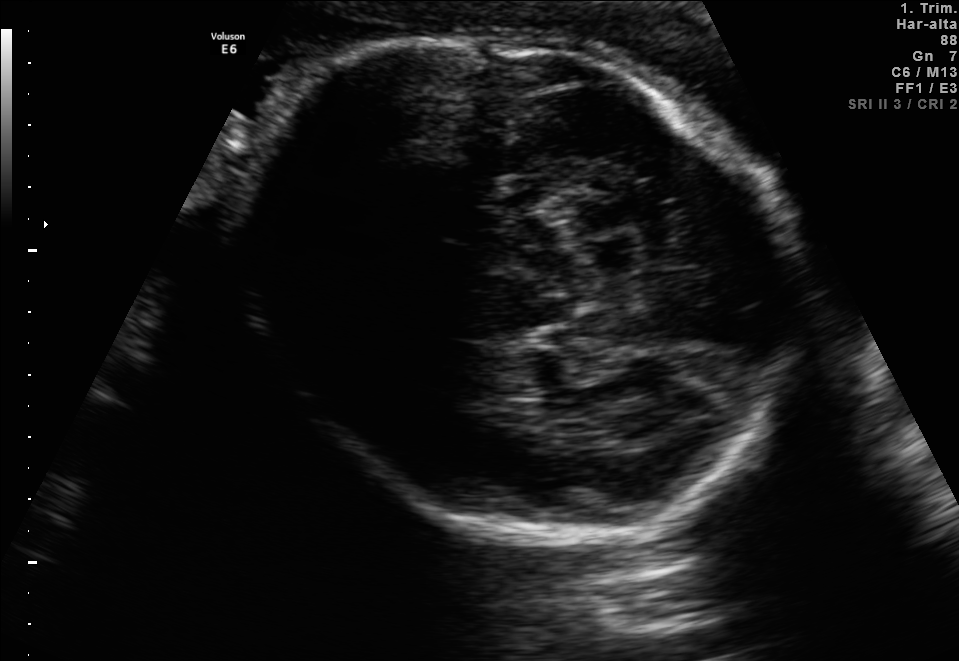
In this fetal brain, trans-thalamic plane, give the bounding box of the fetal head.

[240,30,795,529]